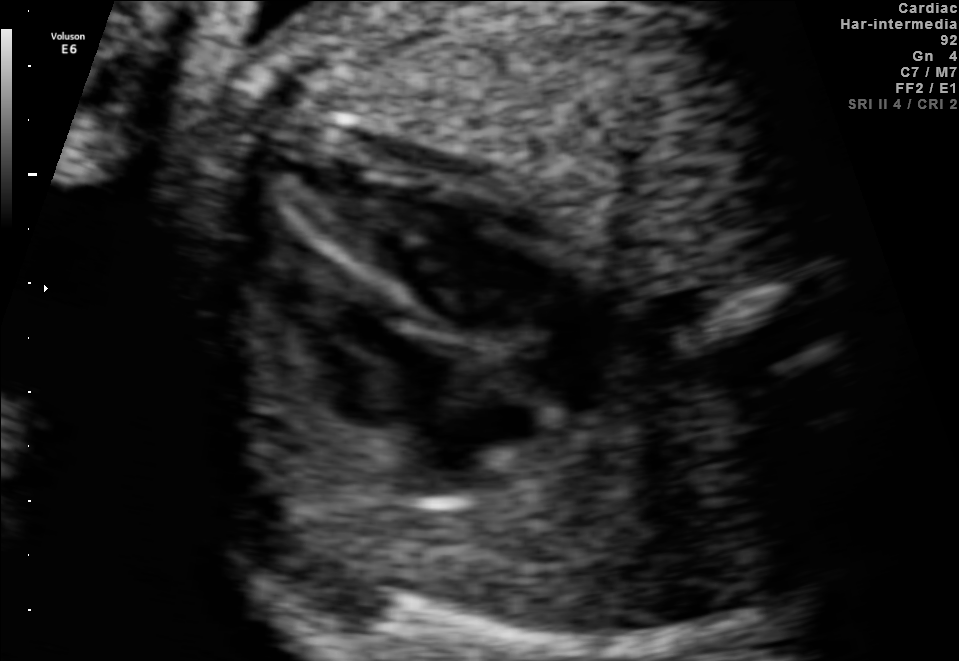
Classify this ultrasound image as one of these — fetal abdomen, fetal brain, fetal femur, fetal thorax, maternal cervix, or other. If it's fetal brain and one of the three standard brain planes (trans-thalamic, trans-cerebellum, trans-ventricular), name which.

Fetal thorax